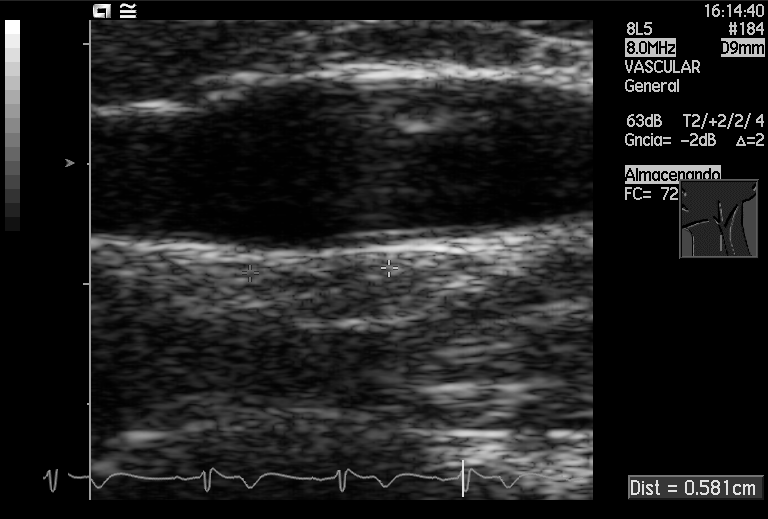
Identify the standard plane in this ultrasound image: fetal abdomen, fetal brain, fetal femur, fetal thorax, maternal cervix, or other. If it's fetal brain and one of the three standard brain planes (trans-thalamic, trans-cerebellum, trans-ventricular), name which.

Other